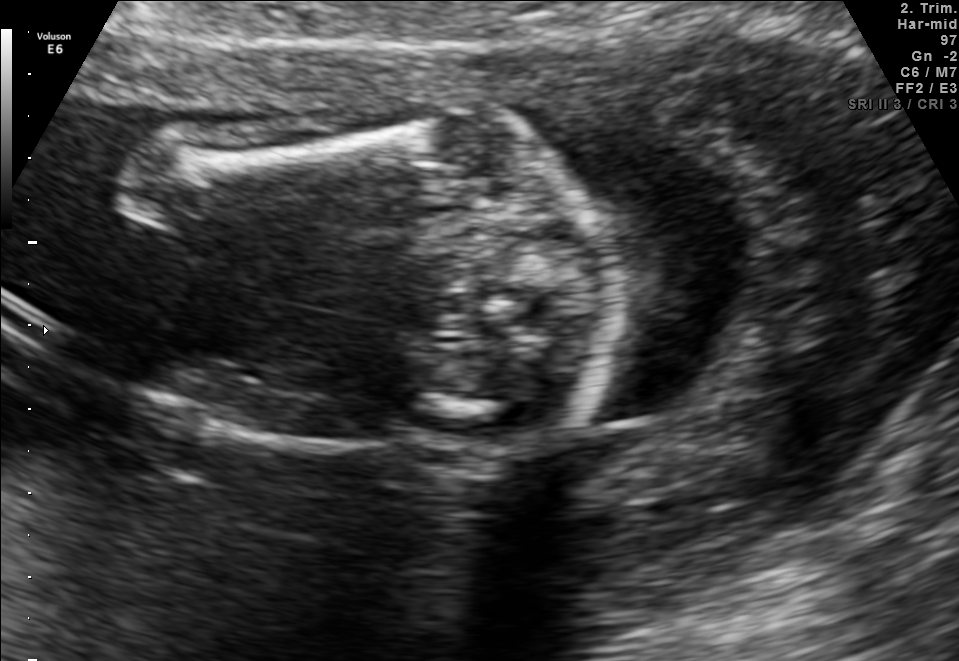
Identify the standard plane in this ultrasound image: fetal abdomen, fetal brain, fetal femur, fetal thorax, maternal cervix, or other. If it's fetal brain and one of the three standard brain planes (trans-thalamic, trans-cerebellum, trans-ventricular), name which.

Other